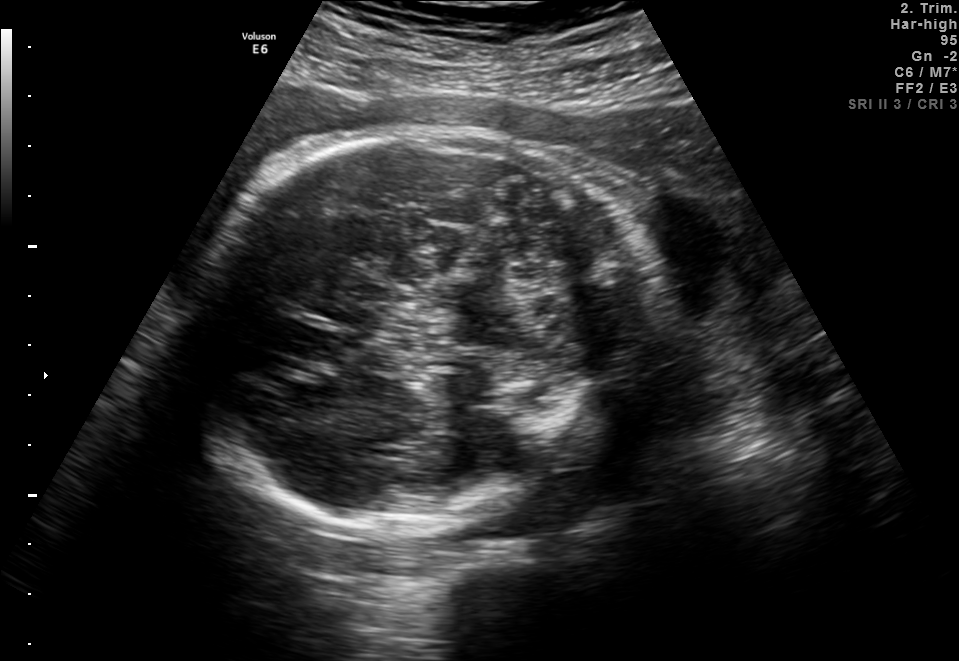
Fetal brain, trans-thalamic plane. Locate the fetal head.

Head: [192,130,657,535]